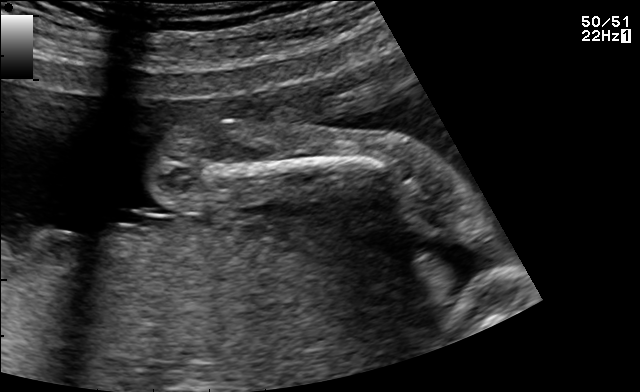
Classify this ultrasound image as one of these — fetal abdomen, fetal brain, fetal femur, fetal thorax, maternal cervix, or other. If it's fetal brain and one of the three standard brain planes (trans-thalamic, trans-cerebellum, trans-ventricular), name which.

Other